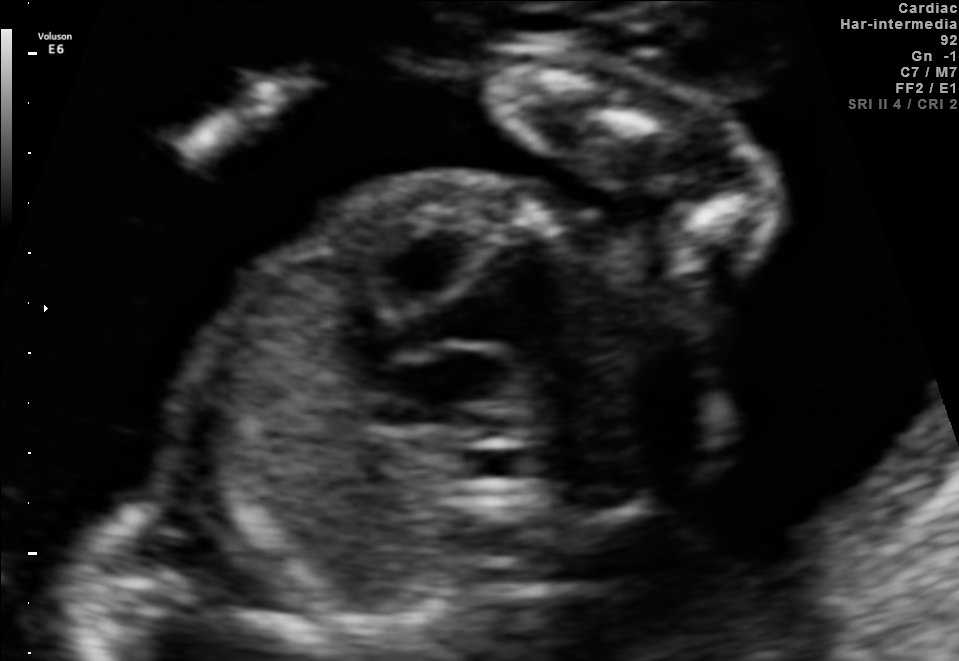
Classify this ultrasound image as one of these — fetal abdomen, fetal brain, fetal femur, fetal thorax, maternal cervix, or other. If it's fetal brain and one of the three standard brain planes (trans-thalamic, trans-cerebellum, trans-ventricular), name which.

Other